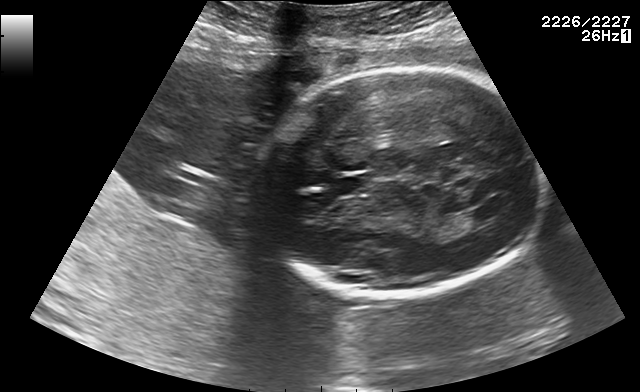
Fetal brain, trans-ventricular plane. Locate the cavum septum pellucidum.

CSP: [323,173,374,197]